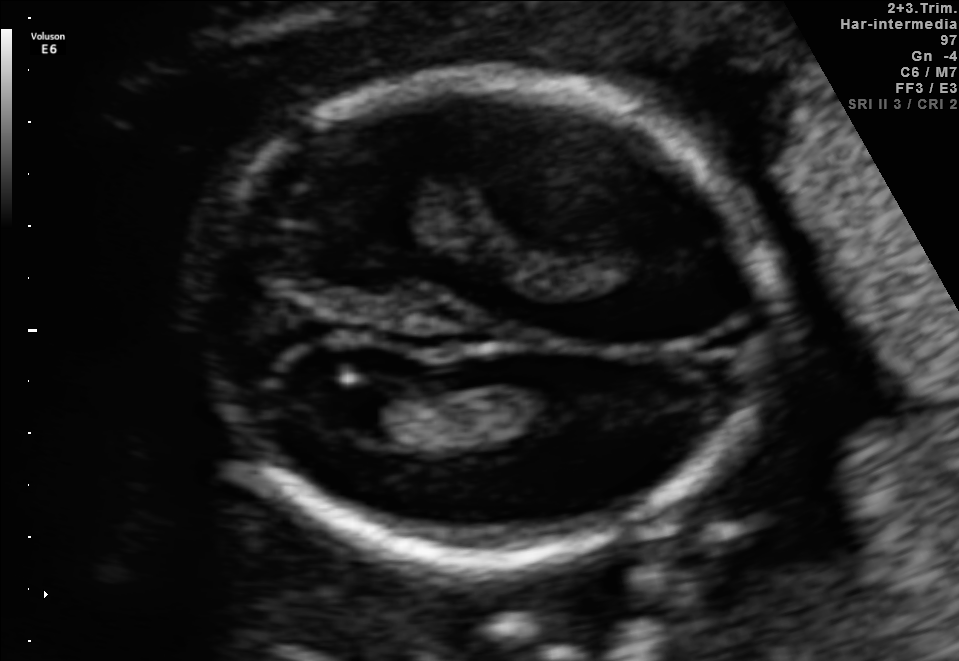
Fetal brain, trans-ventricular plane. Locate the fetal head.

Head: [176,66,793,575]